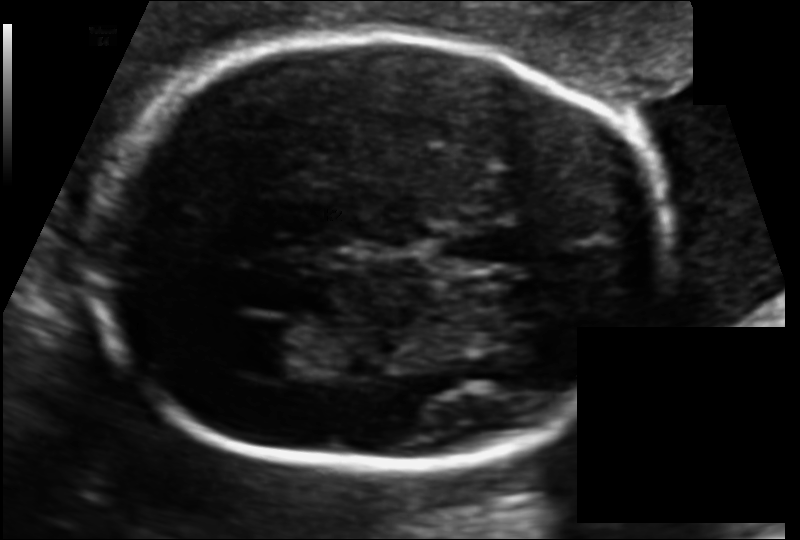
In this fetal head ultrasound, give the bounding box of the fetal head. Image width: 89.0 mm.

[88,37,679,469]